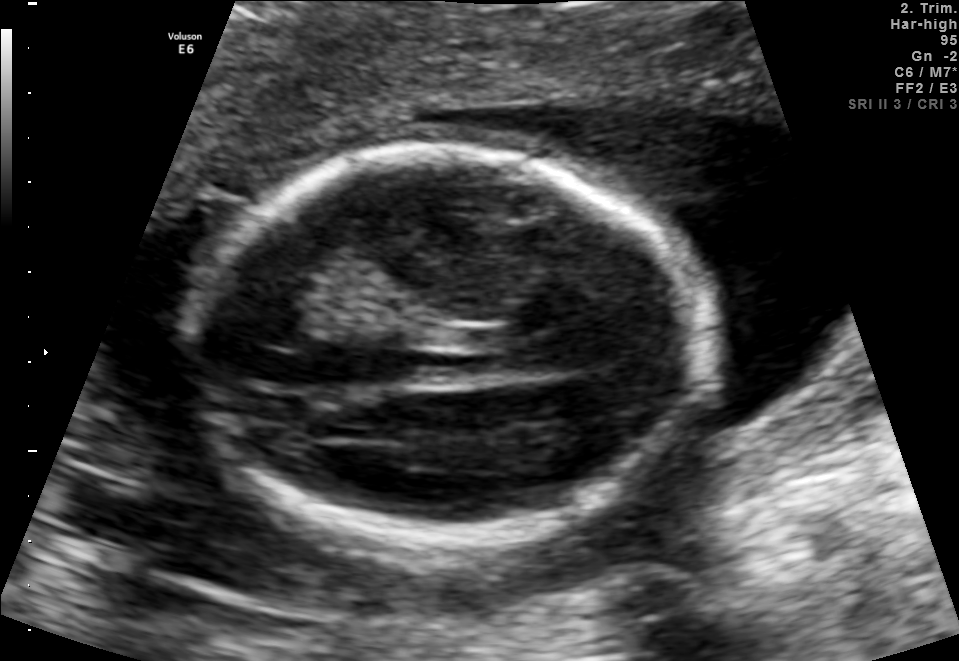
In this fetal brain, trans-thalamic plane, give bounding boxes for the head outline, cavum septum pellucidum (CSP), and lateral ventricle (LV), where visible.

Head: [182,147,703,538]